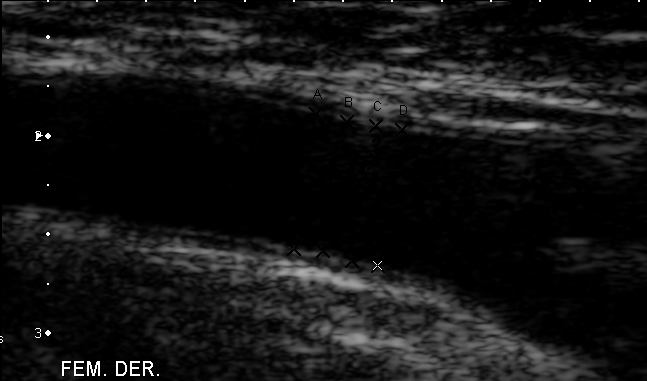
Identify the standard plane in this ultrasound image: fetal abdomen, fetal brain, fetal femur, fetal thorax, maternal cervix, or other. If it's fetal brain and one of the three standard brain planes (trans-thalamic, trans-cerebellum, trans-ventricular), name which.

Other